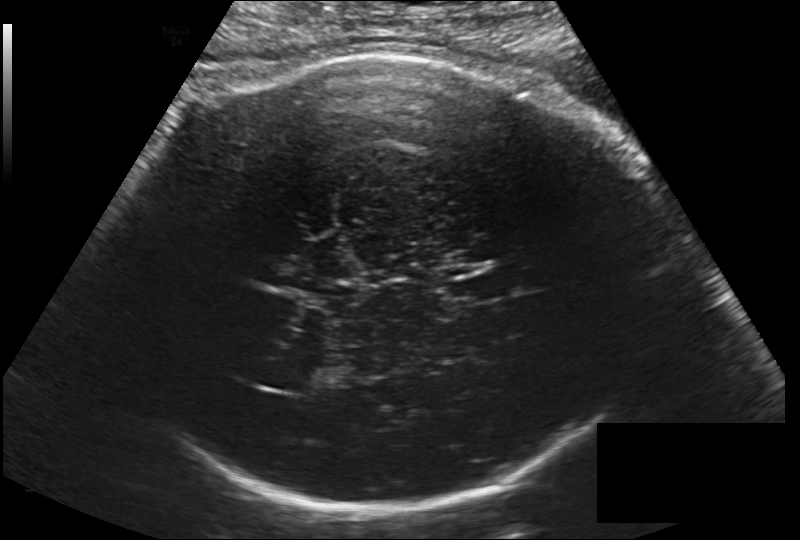
Fetal head ultrasound. Image width: 162.2 mm. Where is the cavum septum pellucidum?

CSP bounding box: [439,268,508,312]